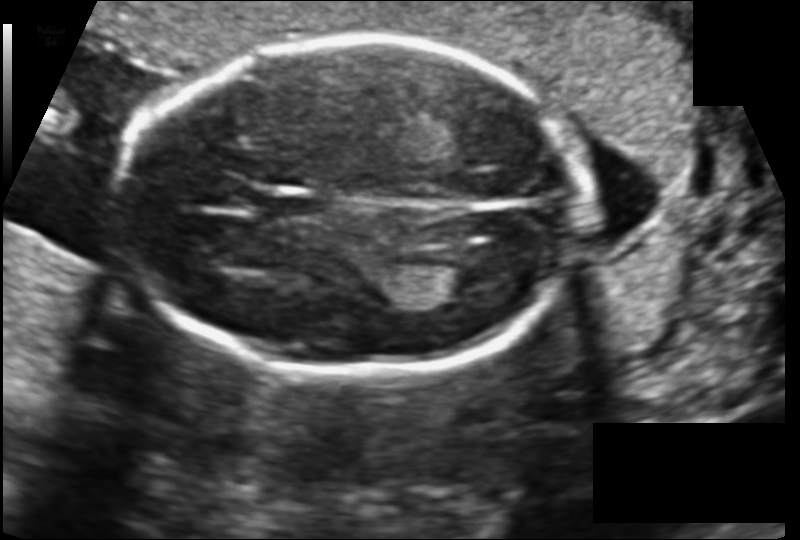
Fetal head ultrasound. Image width: 102.7 mm. Locate the fetal head and, if visible, the cavum septum pellucidum (CSP) and lateral ventricle (LV). Give bounding boxes as [x1,y1,x2,y2].

Head: [123,38,584,378]
CSP: [263,193,326,224]
Lateral ventricle: [419,265,483,299]